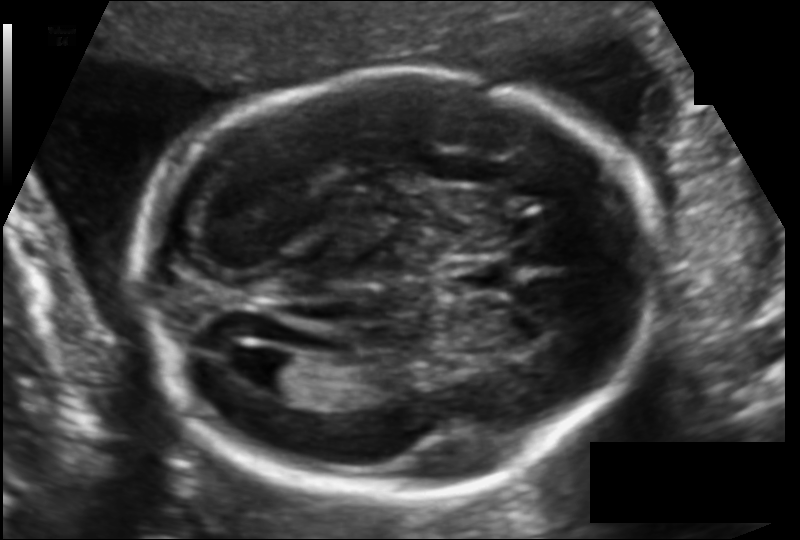
Fetal head ultrasound. Image width: 97.1 mm. Locate the fetal head.

Head: [138,70,659,491]